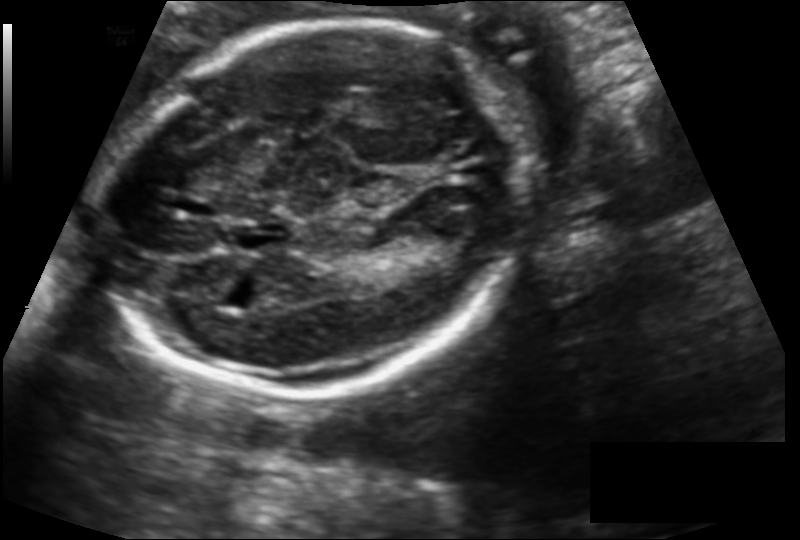
Fetal head ultrasound. Image width: 106.3 mm. Give [x1,y1,x2,y2] bounding boxes for each visible structure among: fetal head, CSP, LV.

Head: [100,20,535,392]